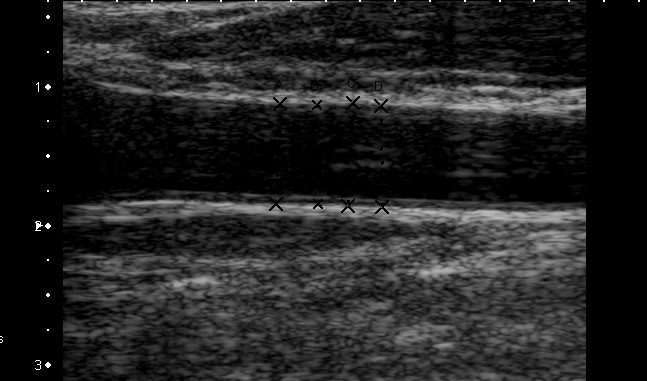
Identify the standard plane in this ultrasound image: fetal abdomen, fetal brain, fetal femur, fetal thorax, maternal cervix, or other. If it's fetal brain and one of the three standard brain planes (trans-thalamic, trans-cerebellum, trans-ventricular), name which.

Other